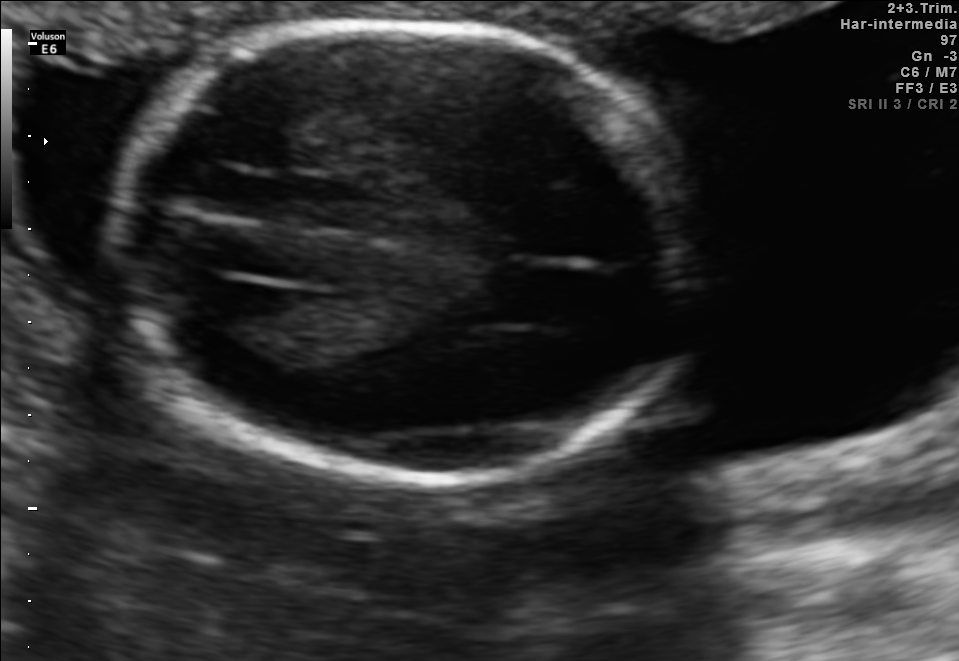
Fetal brain, trans-thalamic plane. Locate the fetal head.

Head: [113,22,696,483]